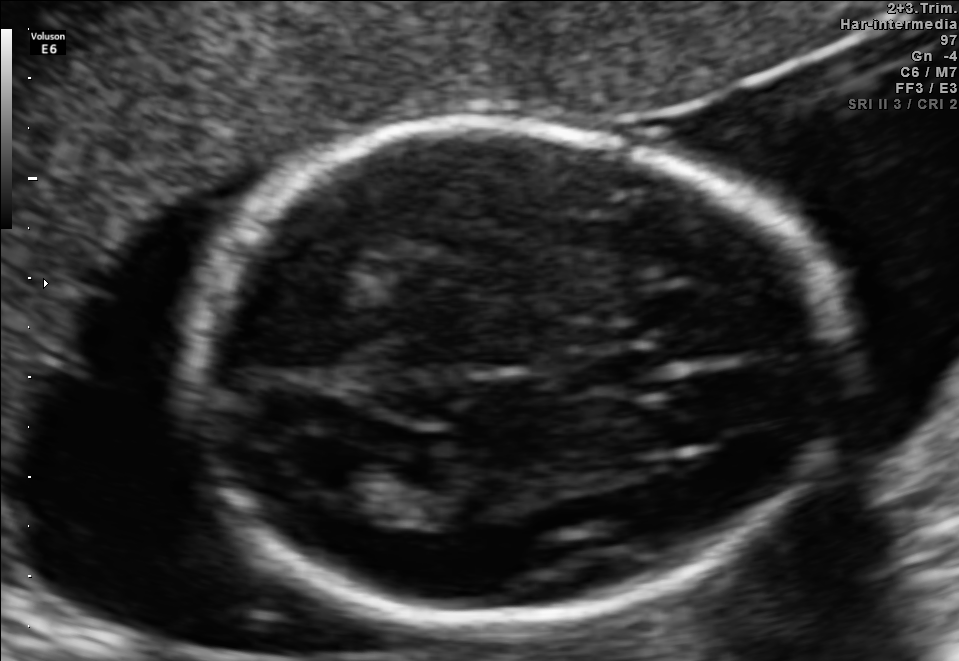
Fetal brain, trans-ventricular plane. Locate the fetal head.

Head: [167,111,852,630]